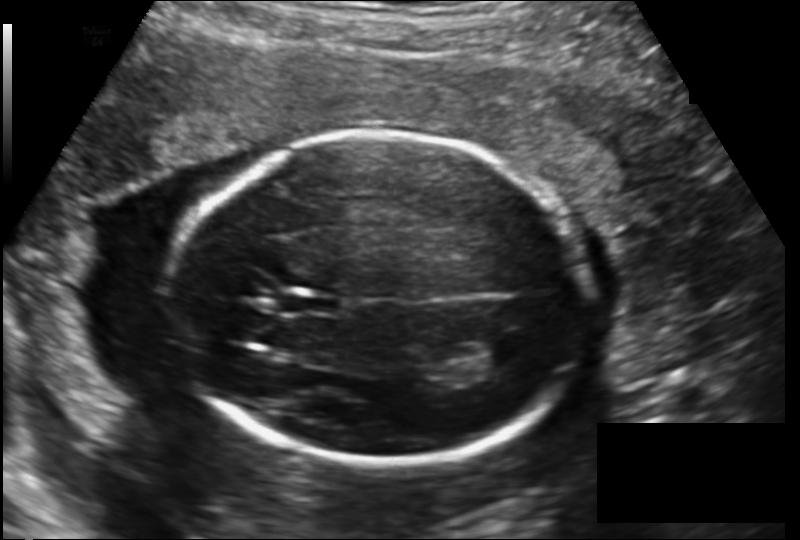
Fetal head ultrasound. Image width: 130.6 mm. Where is the fetal head?

Head bounding box: [167,133,593,464]